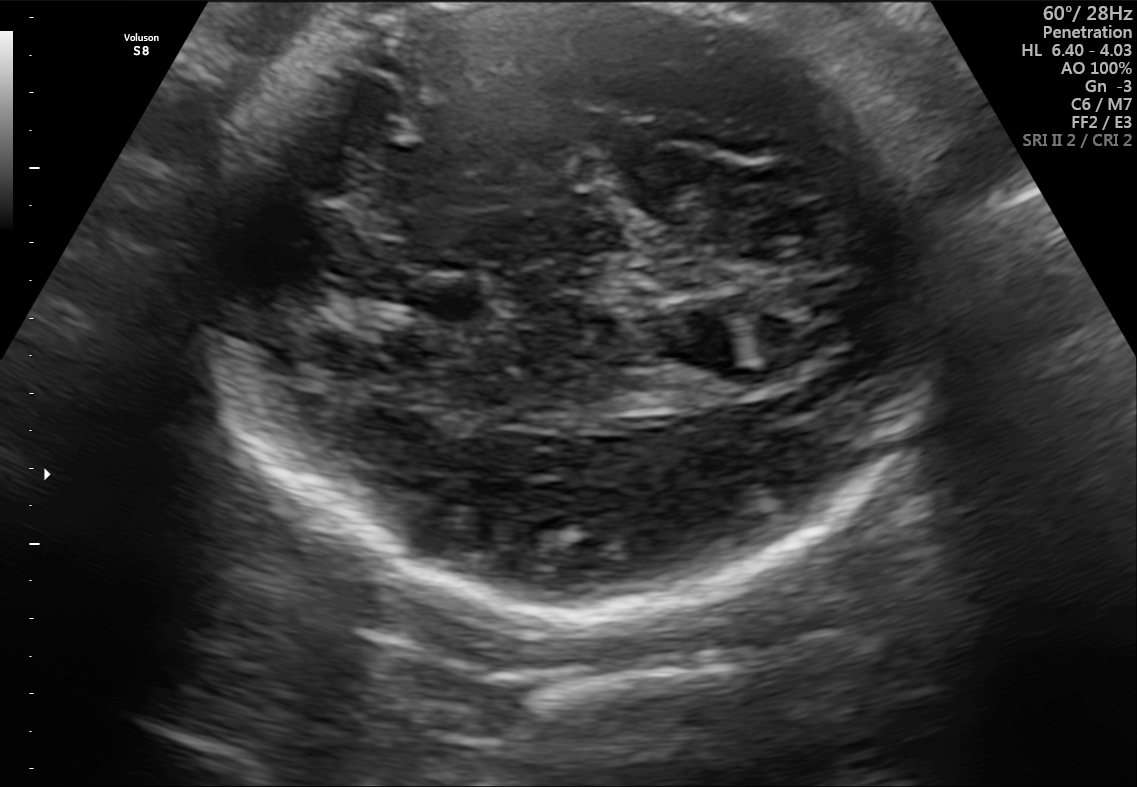
In this fetal brain, trans-thalamic plane, give the bounding box of the cavum septum pellucidum.

[408,276,487,316]